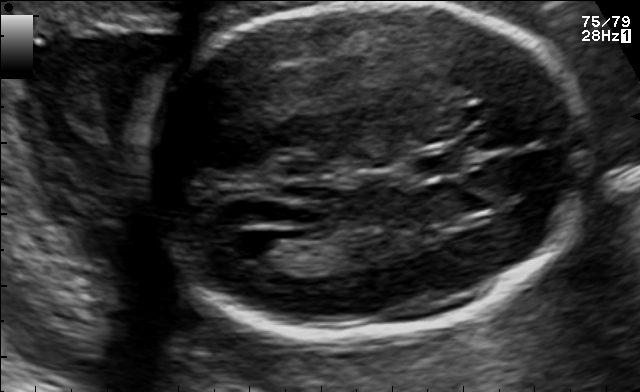
Fetal brain, trans-ventricular plane. Locate the cavum septum pellucidum.

CSP: [396,138,485,184]